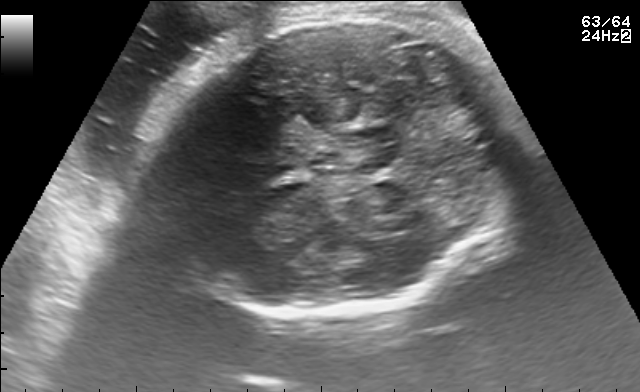
Fetal brain, trans-cerebellum plane. Locate the fetal head.

Head: [151,13,519,317]